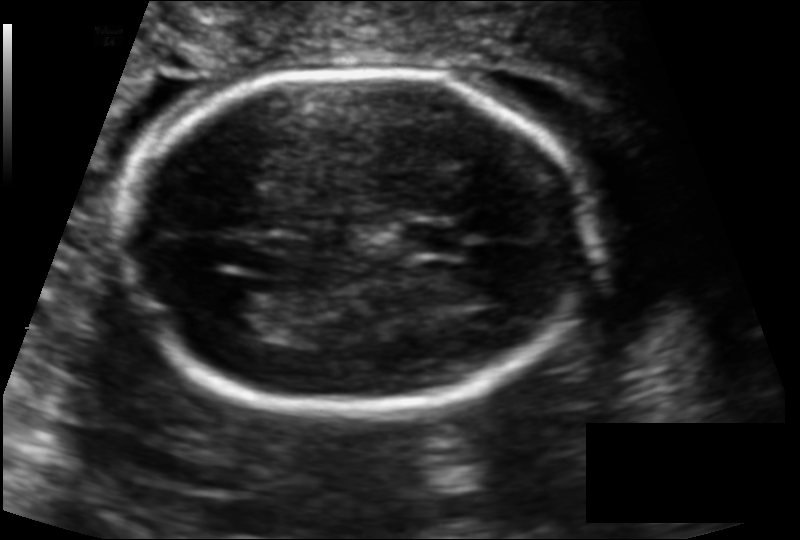
In this fetal head ultrasound, give the bounding box of the lateral ventricle. Image width: 97.4 mm.

[213,281,292,341]